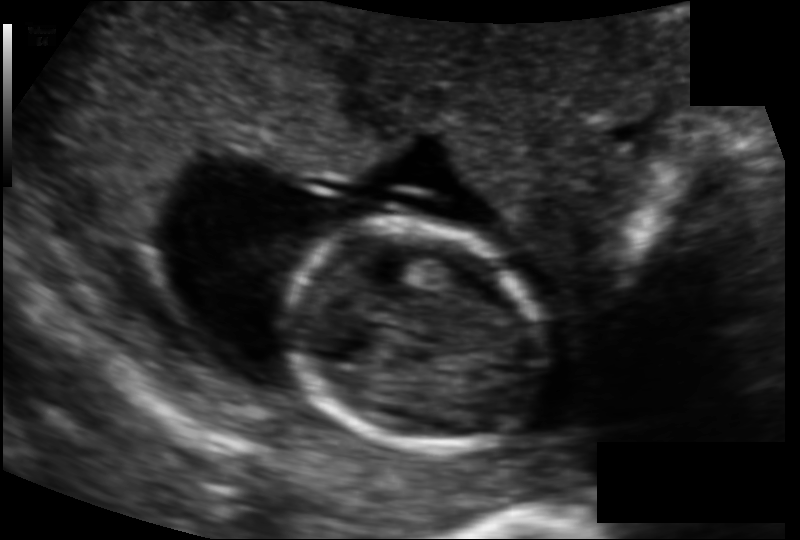
Fetal head ultrasound. Image width: 91.0 mm. Locate the fetal head and, if visible, the cavum septum pellucidum (CSP) and lateral ventricle (LV). Give bounding boxes as [x1,y1,x2,y2].

Head: [288,221,547,449]